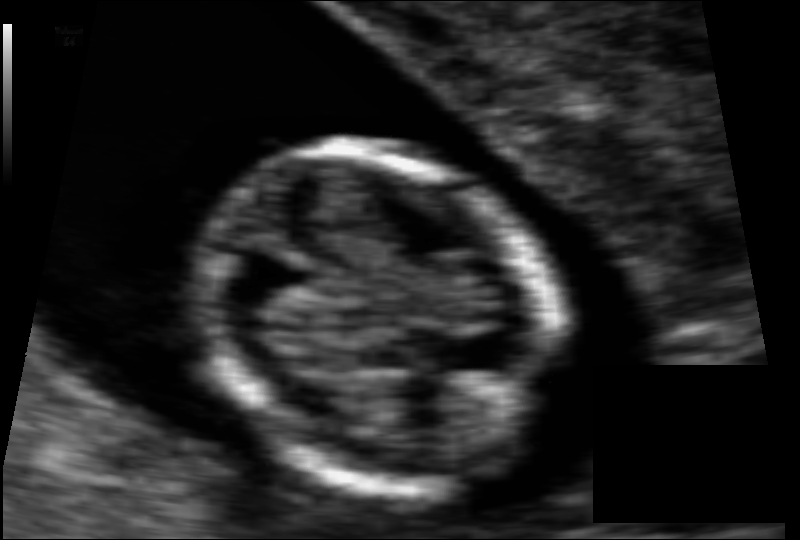
What is the fetal head circumference? Image width is 49.4 mm.

69.9 mm